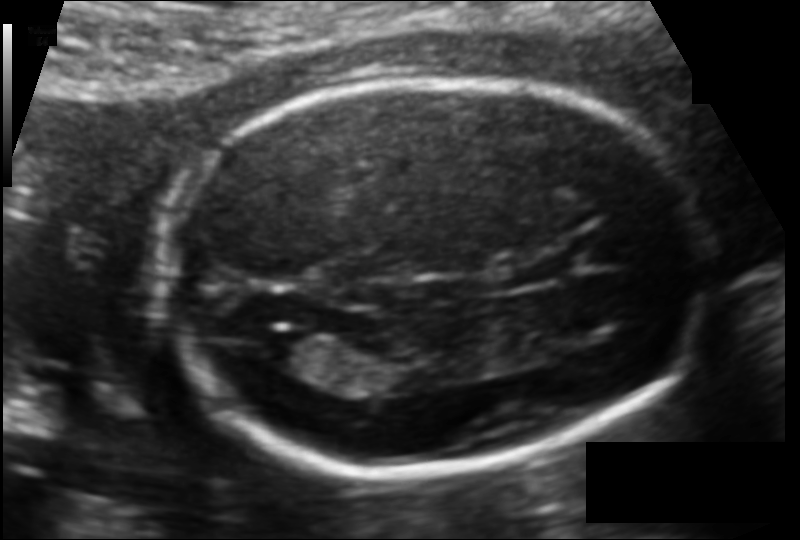
Fetal head ultrasound. Image width: 87.1 mm. Locate the fetal head.

Head: [158,78,704,472]